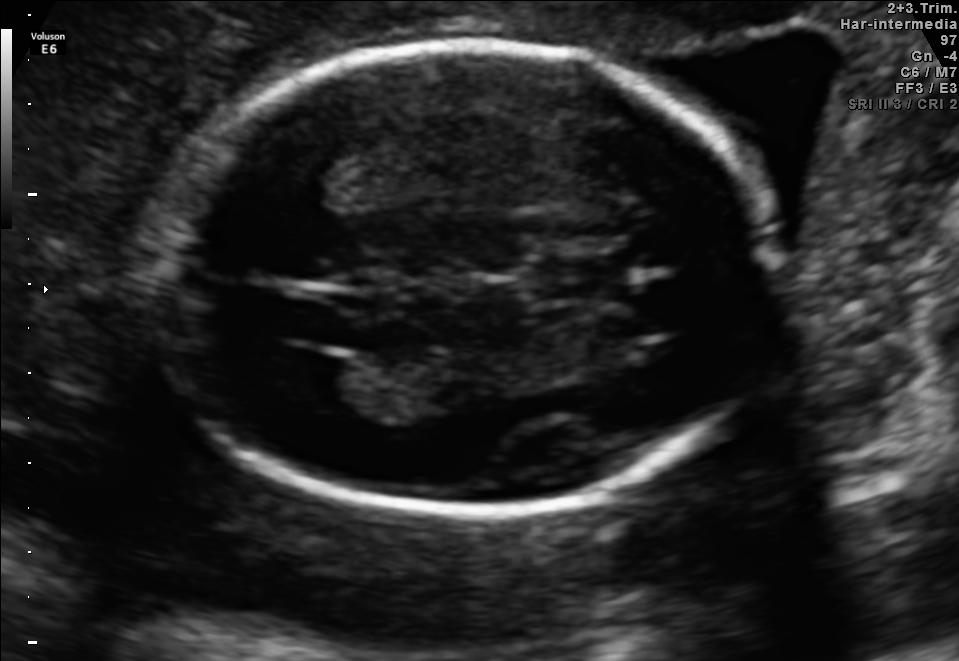
Fetal brain, trans-ventricular plane. Locate the cavum septum pellucidum.

CSP: [541,259,624,298]